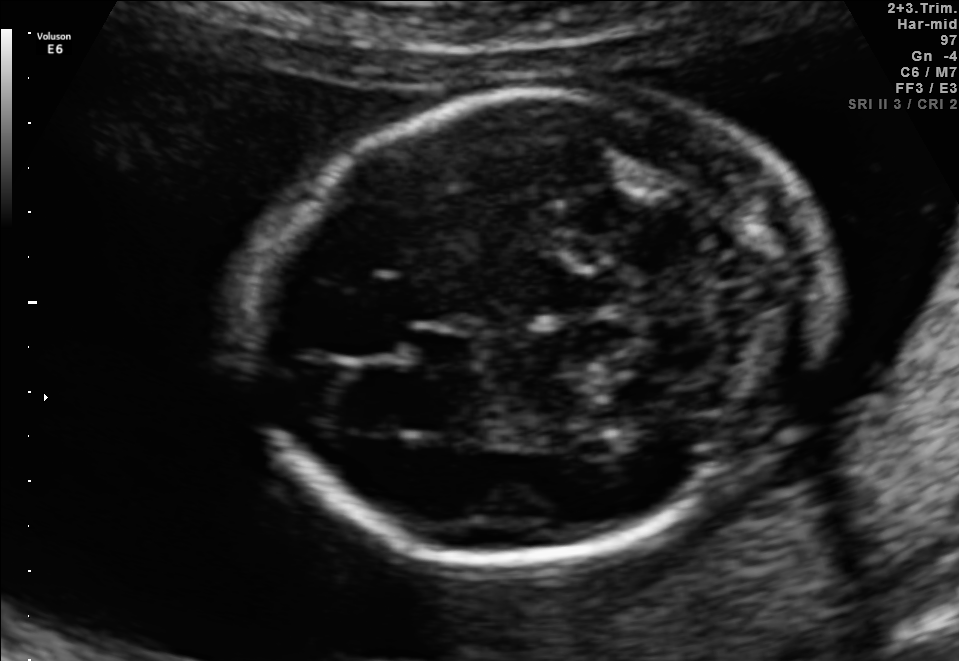
Fetal brain, trans-cerebellum plane. Locate the fetal head.

Head: [250,90,821,559]